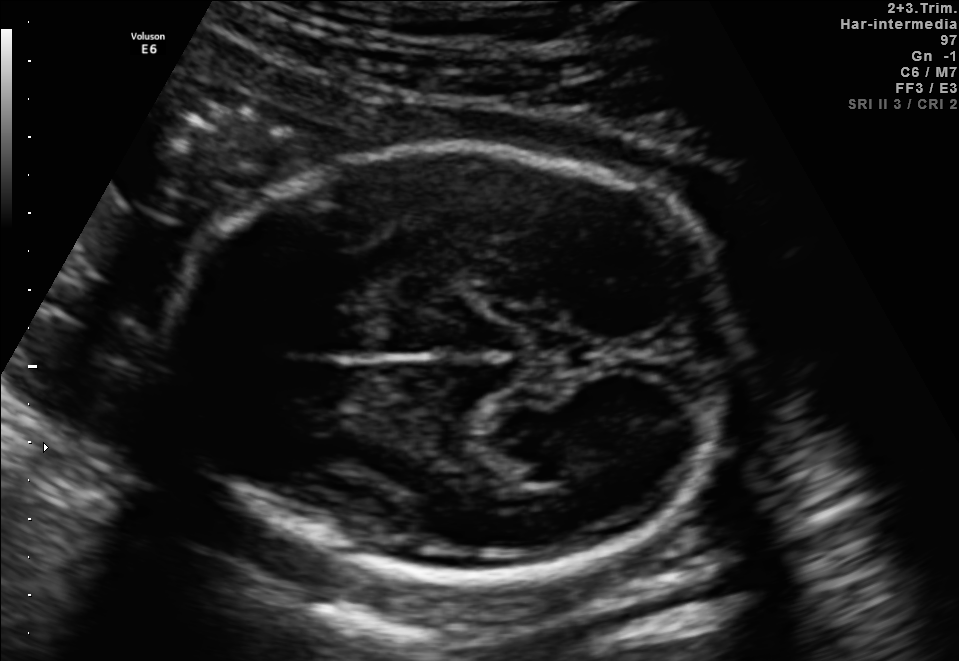
Fetal brain, trans-thalamic plane. Where is the lateral ventricle?

Lateral ventricle bounding box: [488,425,608,491]